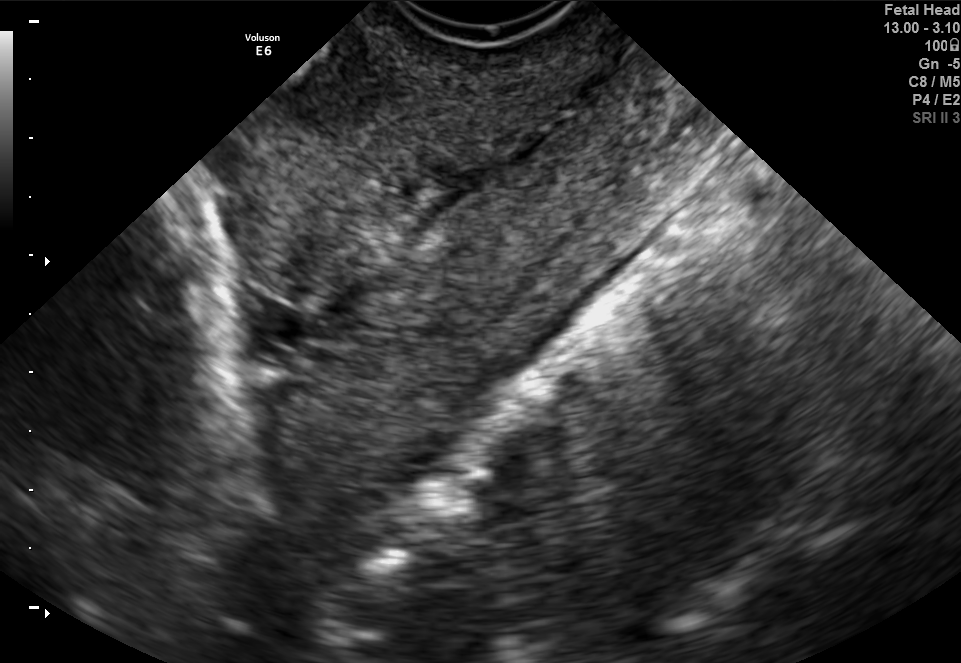
Identify the standard plane in this ultrasound image: fetal abdomen, fetal brain, fetal femur, fetal thorax, maternal cervix, or other. If it's fetal brain and one of the three standard brain planes (trans-thalamic, trans-cerebellum, trans-ventricular), name which.

Maternal cervix